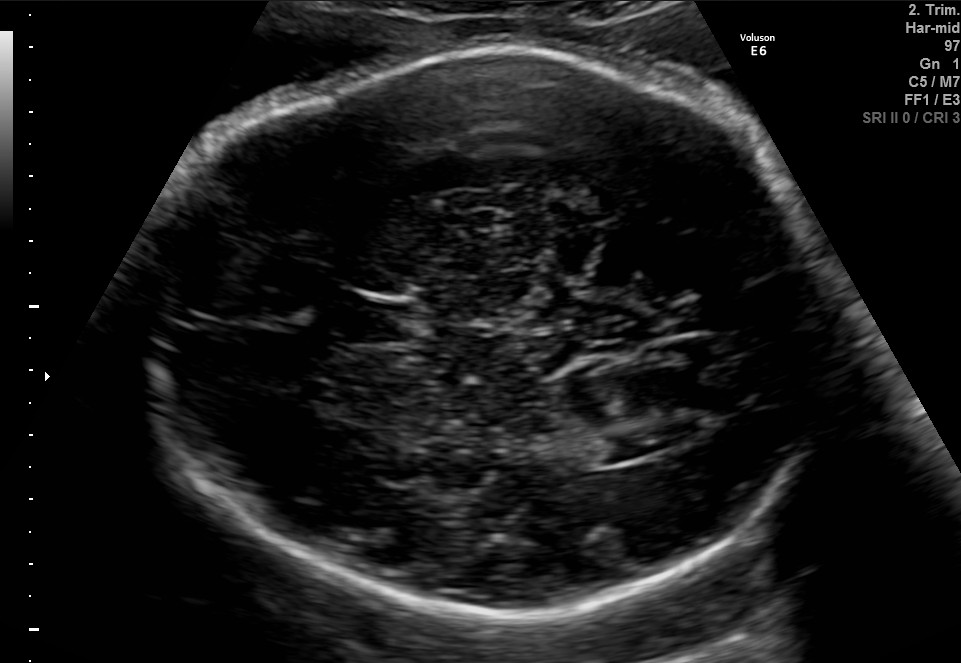
Fetal brain, trans-ventricular plane. Where is the cavum septum pellucidum?

CSP bounding box: [342,301,410,343]